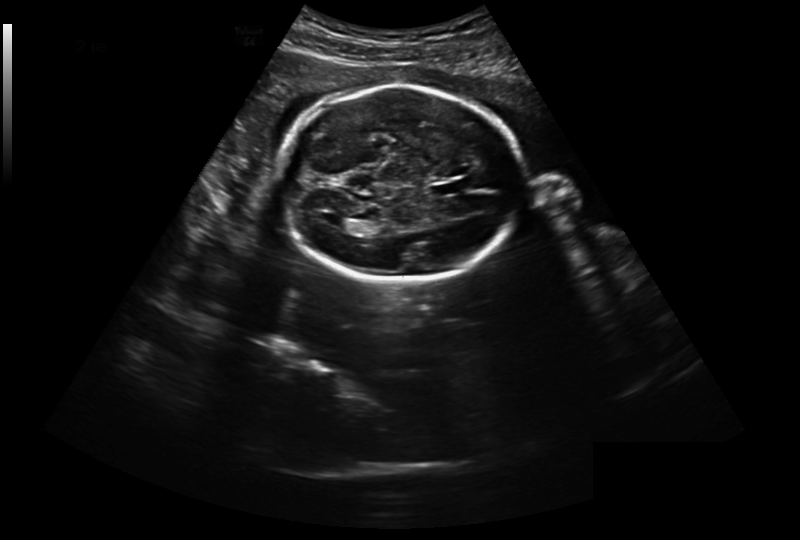
Fetal head ultrasound. Image width: 241.1 mm. Locate the cavum septum pellucidum.

CSP: [431,178,466,198]